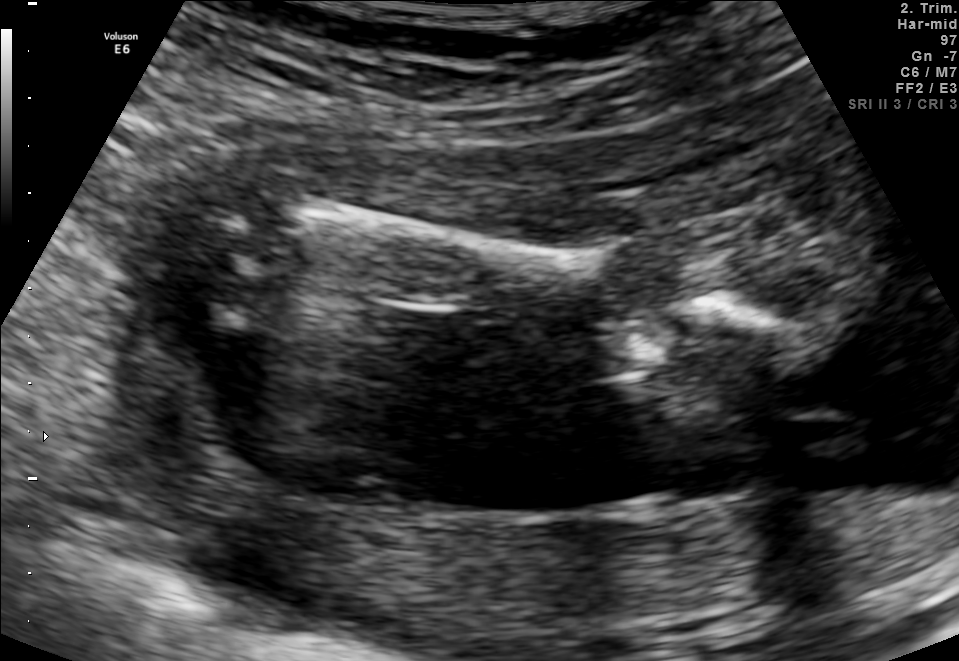
Which standard ultrasound plane is shown: fetal abdomen, fetal brain, fetal femur, fetal thorax, maternal cervix, or other? If it's fetal brain and one of the three standard brain planes (trans-thalamic, trans-cerebellum, trans-ventricular), name which.

Other